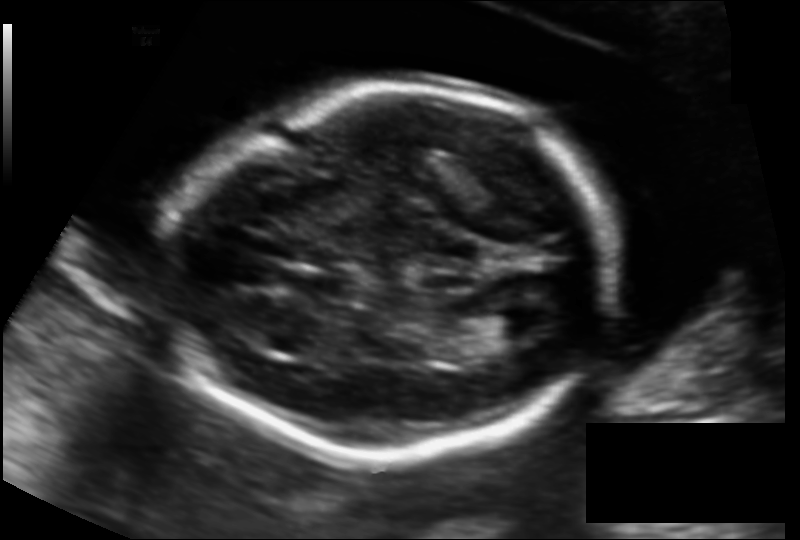
Fetal head ultrasound. Image width: 105.0 mm. Give [x1,y1,x2,y2] bounding boxes for each visible structure among: fetal head, CSP, LV.

Head: [168,85,612,460]
CSP: [290,267,352,302]
Lateral ventricle: [484,308,539,343]